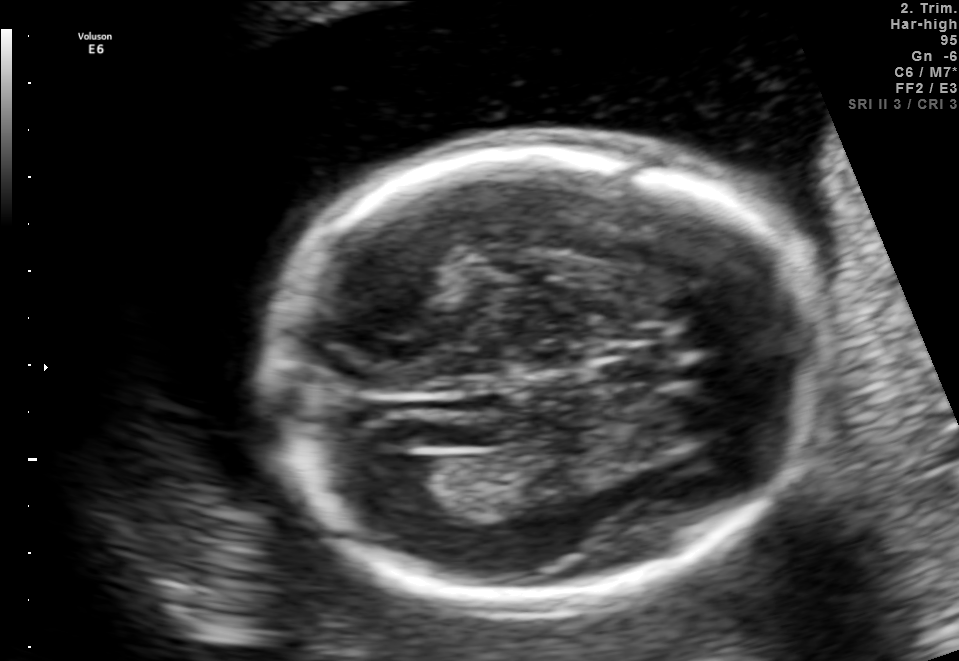
In this fetal brain, trans-ventricular plane, give bounding boxes for the head outline, cavum septum pellucidum (CSP), and lateral ventricle (LV), where visible.

Head: [257,125,834,622]
Lateral ventricle: [374,457,445,511]